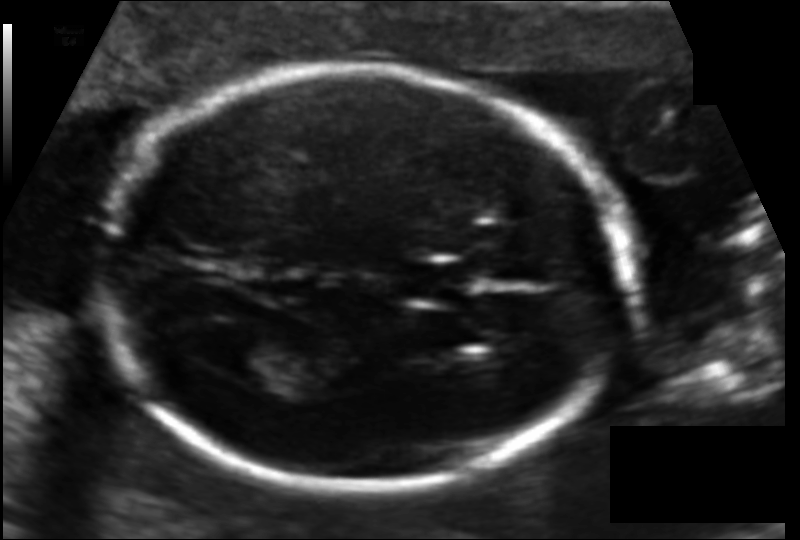
Fetal head ultrasound. Image width: 91.0 mm. Where is the cavum septum pellucidum?

CSP bounding box: [402,257,475,305]